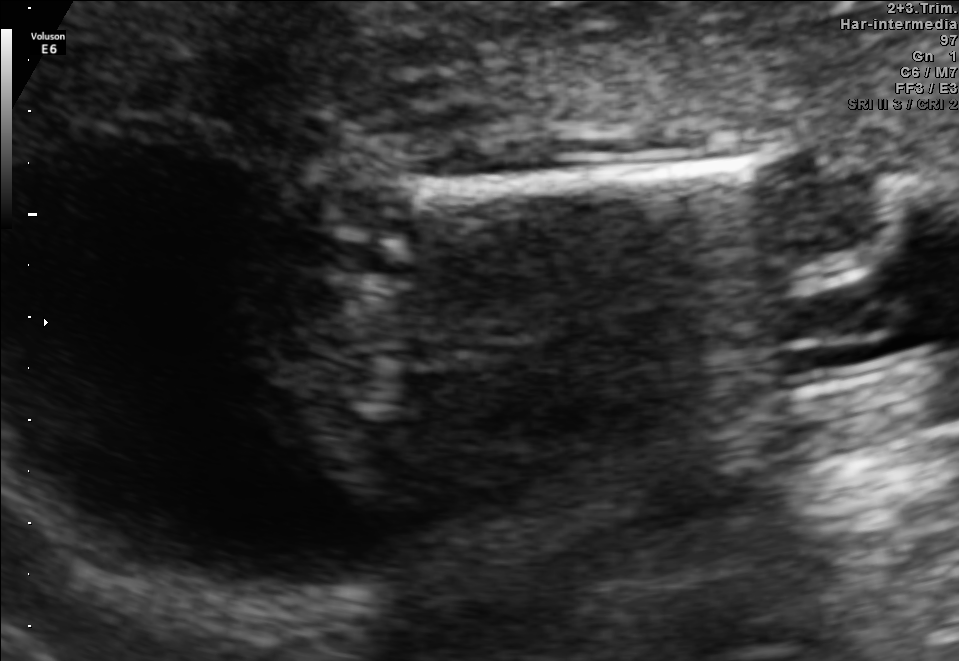
Which standard ultrasound plane is shown: fetal abdomen, fetal brain, fetal femur, fetal thorax, maternal cervix, or other? If it's fetal brain and one of the three standard brain planes (trans-thalamic, trans-cerebellum, trans-ventricular), name which.

Fetal femur